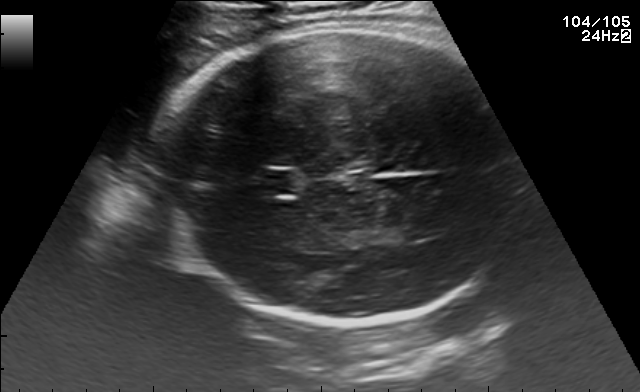
Fetal brain, trans-thalamic plane. Where is the cavum septum pellucidum?

CSP bounding box: [254,169,295,195]